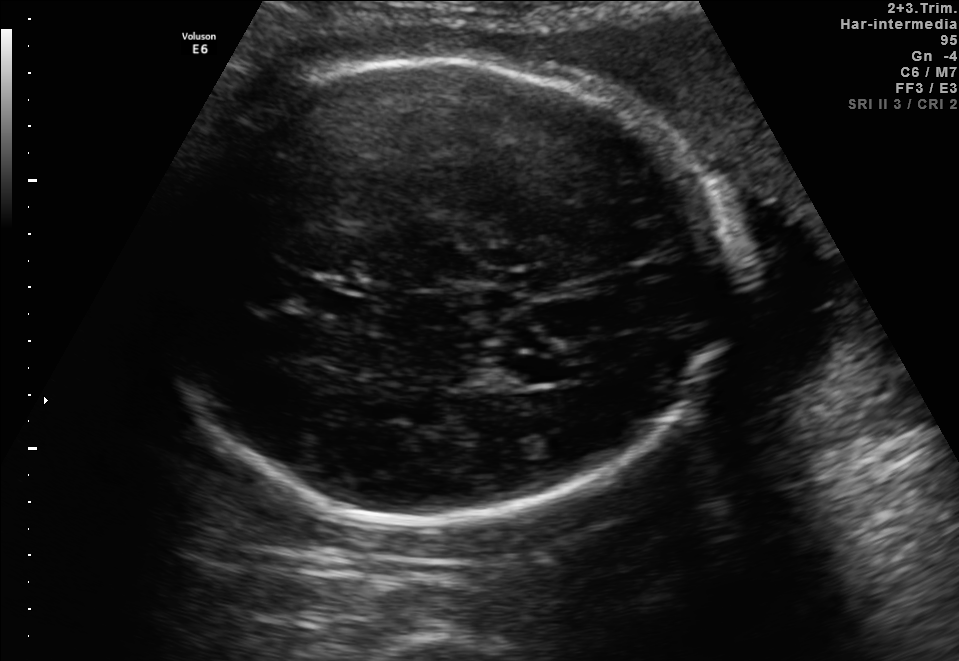
Fetal brain, trans-thalamic plane. Locate the lateral ventricle.

Lateral ventricle: [465,349,580,393]